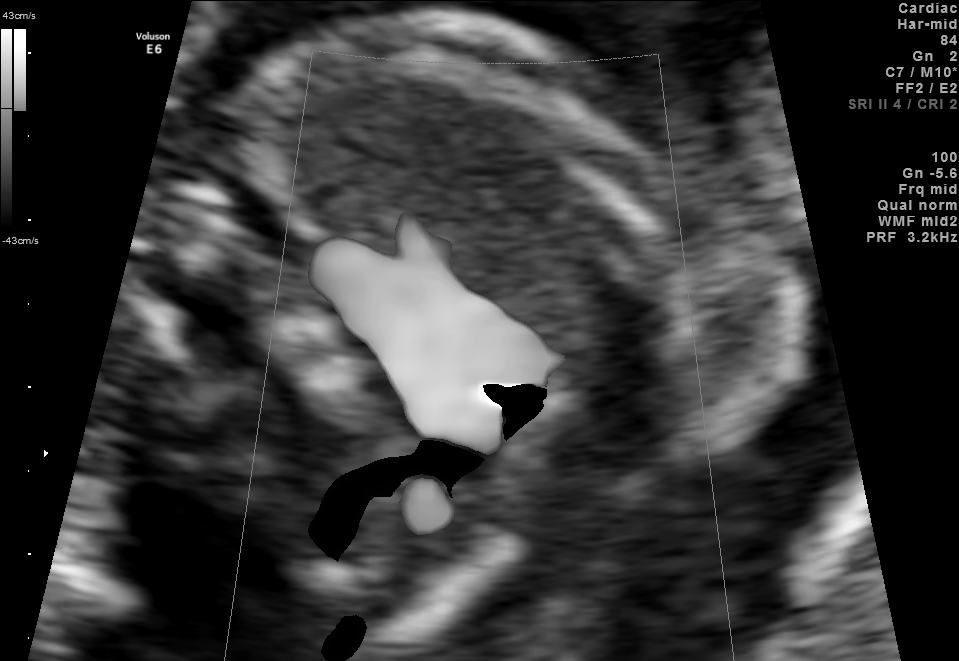
This is a 2D ultrasound frame. Does it show fetal abdomen, fetal brain, fetal femur, fetal thorax, maternal cervix, or other? If it's fetal brain and one of the three standard brain planes (trans-thalamic, trans-cerebellum, trans-ventricular), name which.

Other